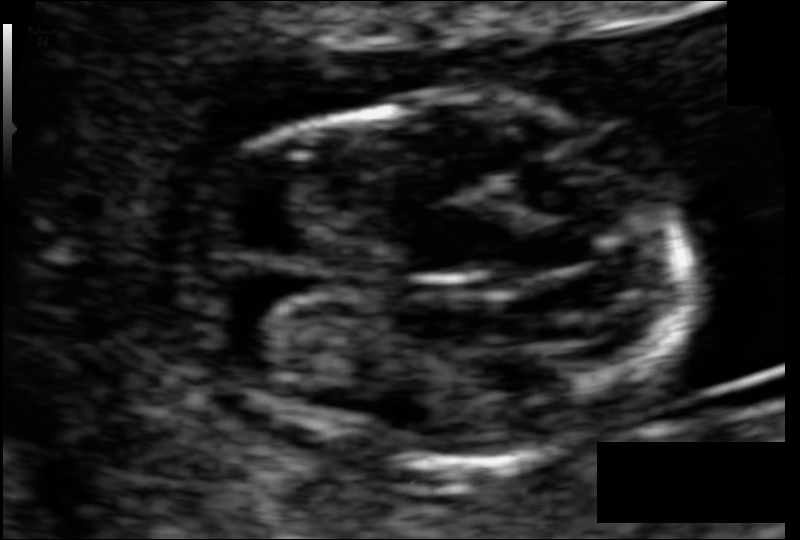
Measure the fetal head circumference shown in this ultrasound image. Image width: 41.8 mm.

Head circumference: 74.6 mm.